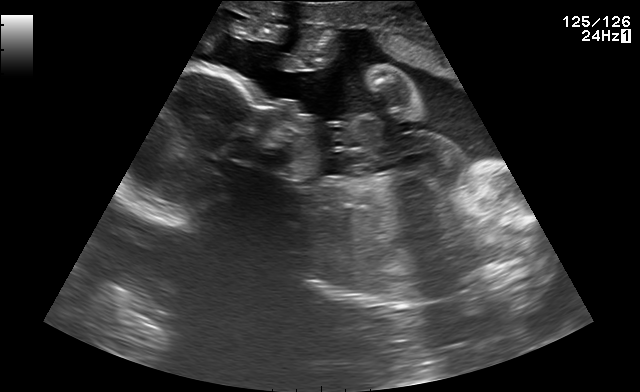
Identify the standard plane in this ultrasound image: fetal abdomen, fetal brain, fetal femur, fetal thorax, maternal cervix, or other. If it's fetal brain and one of the three standard brain planes (trans-thalamic, trans-cerebellum, trans-ventricular), name which.

Other